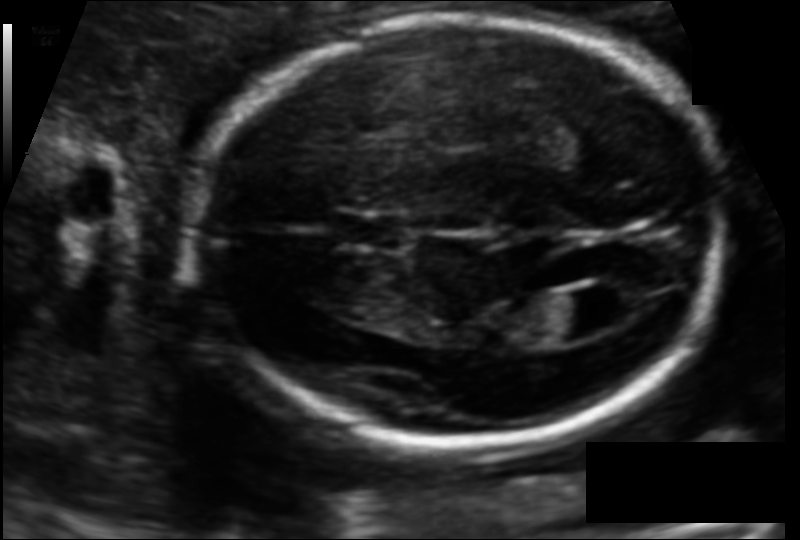
Fetal head ultrasound. Image width: 90.0 mm. Locate the lateral ventricle.

Lateral ventricle: [543,281,630,345]